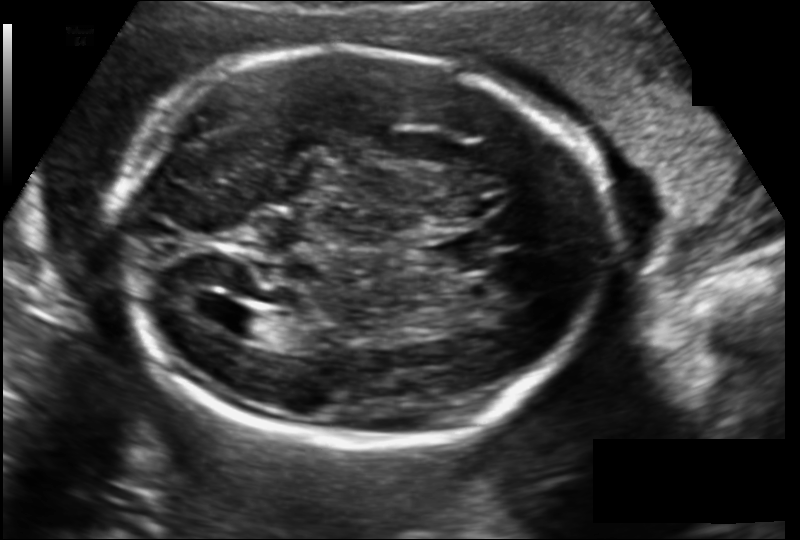
In this fetal head ultrasound, give the bounding box of the cavum septum pellucidum. Image width: 119.2 mm.

[425,230,487,278]